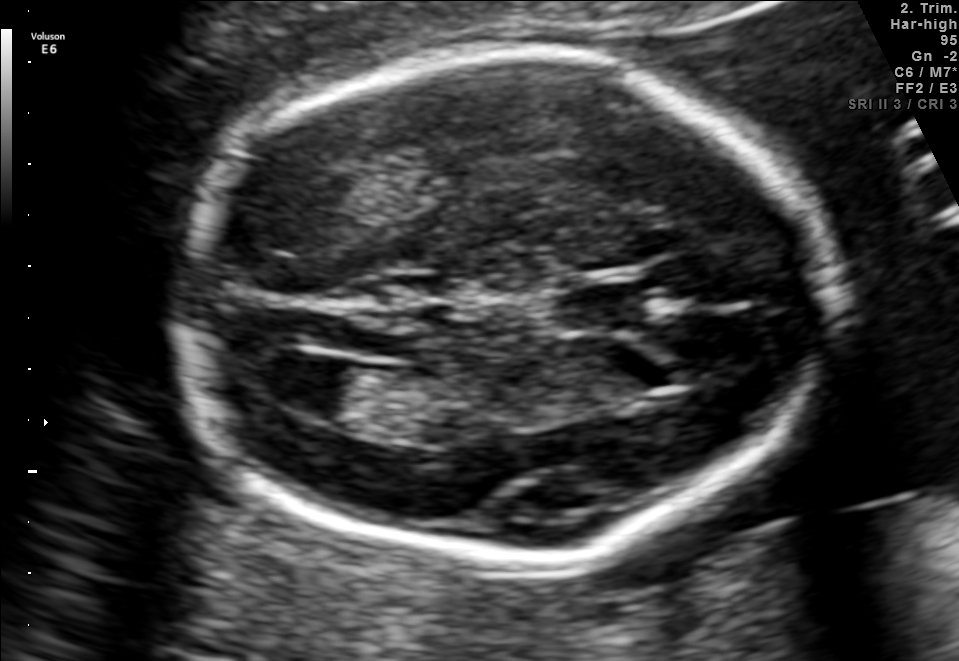
Fetal brain, trans-ventricular plane. Locate the fetal head and, if visible, the cavum septum pellucidum (CSP) and lateral ventricle (LV). Give bounding boxes as [x1,y1,x2,y2].

Head: [163,43,856,572]
CSP: [543,279,674,333]
Lateral ventricle: [258,341,369,430]